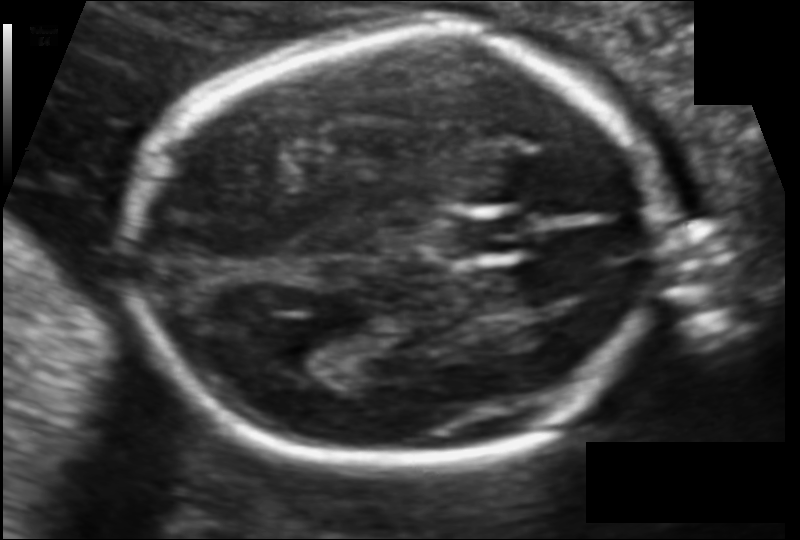
Fetal head ultrasound. Image width: 84.9 mm. Locate the fetal head.

Head: [132,37,670,467]